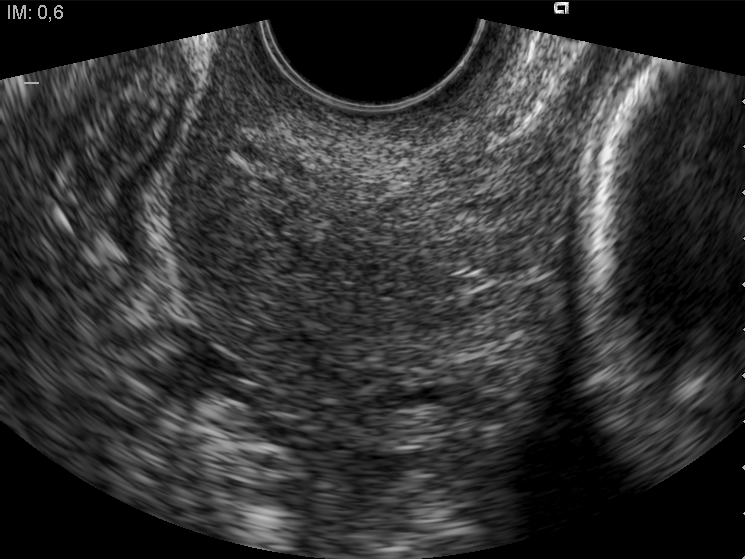
Identify the standard plane in this ultrasound image: fetal abdomen, fetal brain, fetal femur, fetal thorax, maternal cervix, or other. If it's fetal brain and one of the three standard brain planes (trans-thalamic, trans-cerebellum, trans-ventricular), name which.

Maternal cervix